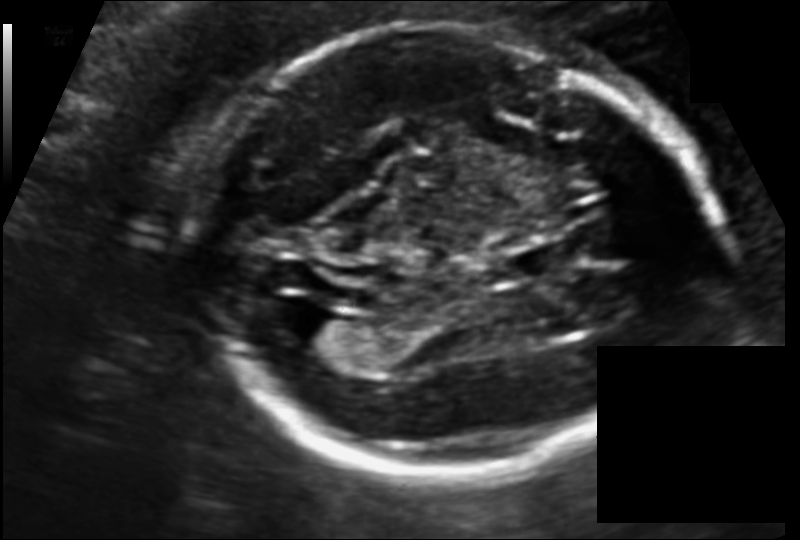
Measure the fetal head circumference shown in this ultrasound image. Image width: 94.5 mm.

Head circumference: 184.6 mm.